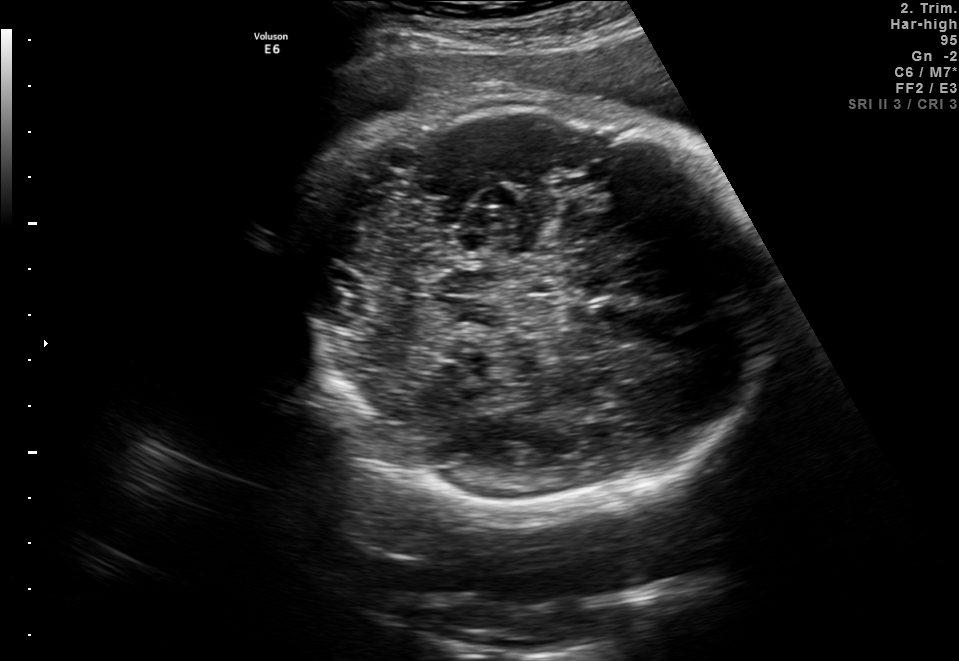
Fetal brain, trans-thalamic plane. Locate the fetal head and, if visible, the cavum septum pellucidum (CSP) and lateral ventricle (LV). Give bounding boxes as [x1,y1,x2,y2].

Head: [300,100,771,517]